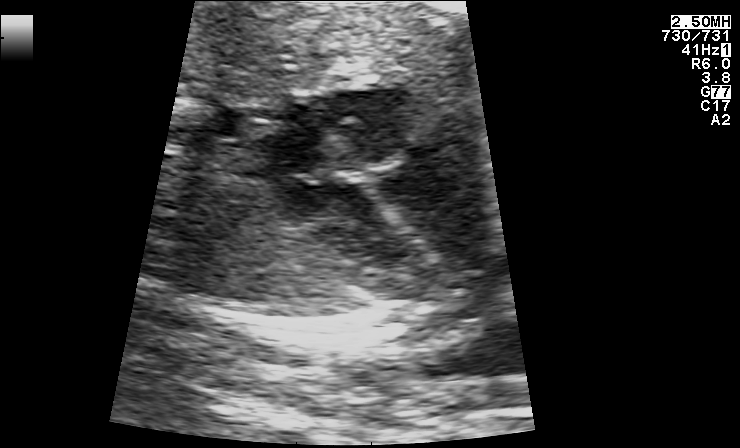
Classify this ultrasound image as one of these — fetal abdomen, fetal brain, fetal femur, fetal thorax, maternal cervix, or other. If it's fetal brain and one of the three standard brain planes (trans-thalamic, trans-cerebellum, trans-ventricular), name which.

Fetal thorax